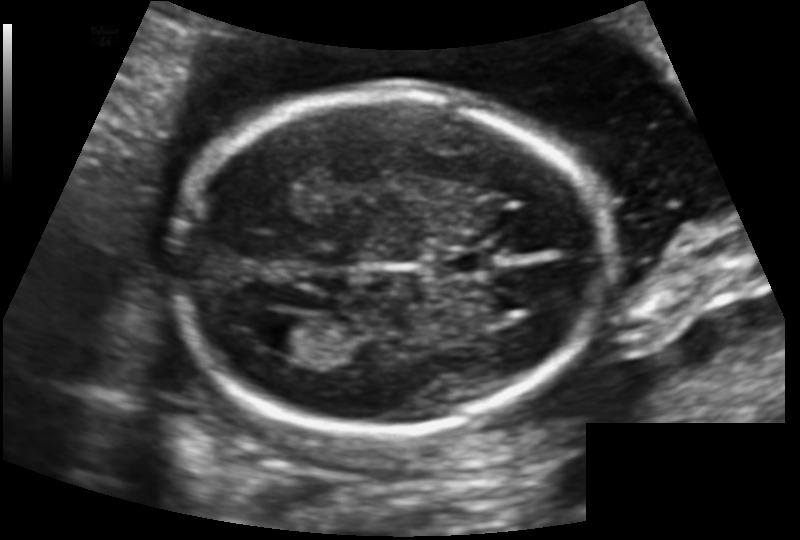
Estimate the fetal head circumference from this 2D ultrasound.

Head circumference: 165.0 mm (image width 103.5 mm).